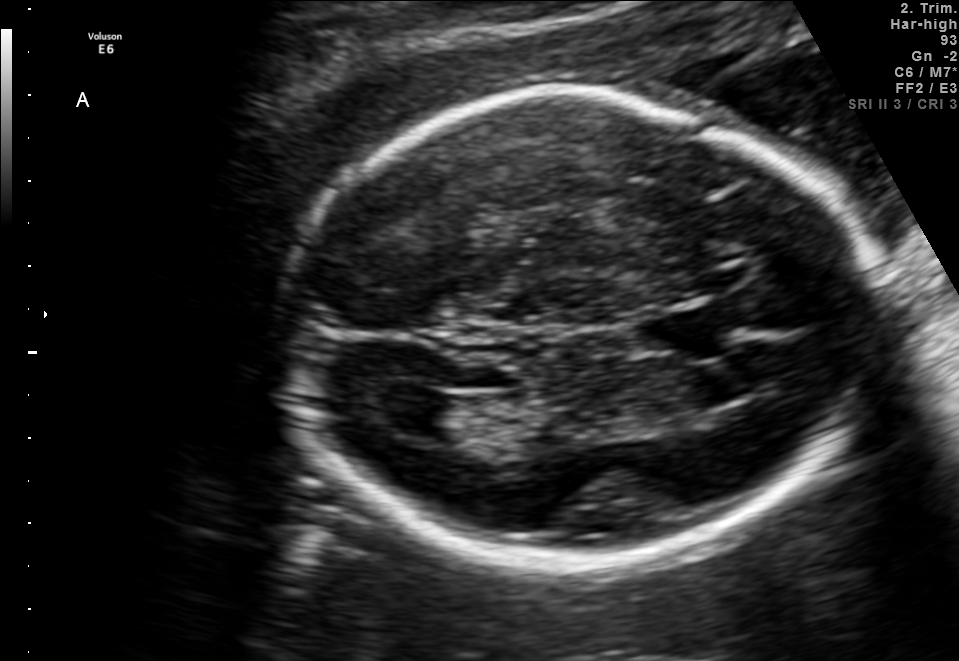
Fetal brain, trans-ventricular plane. Where is the lateral ventricle?

Lateral ventricle bounding box: [375,384,465,443]